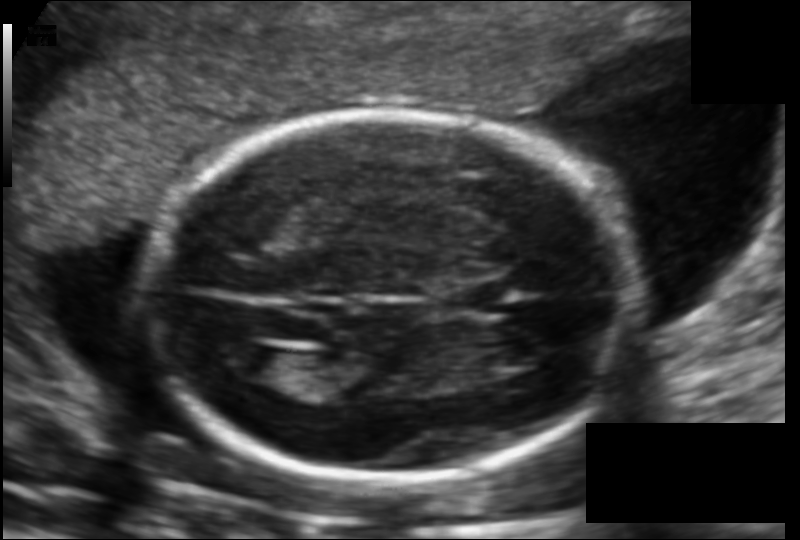
From this fetal ultrasound, estimate the head circumference (image width 98.4 mm).

Head circumference: 168.9 mm.